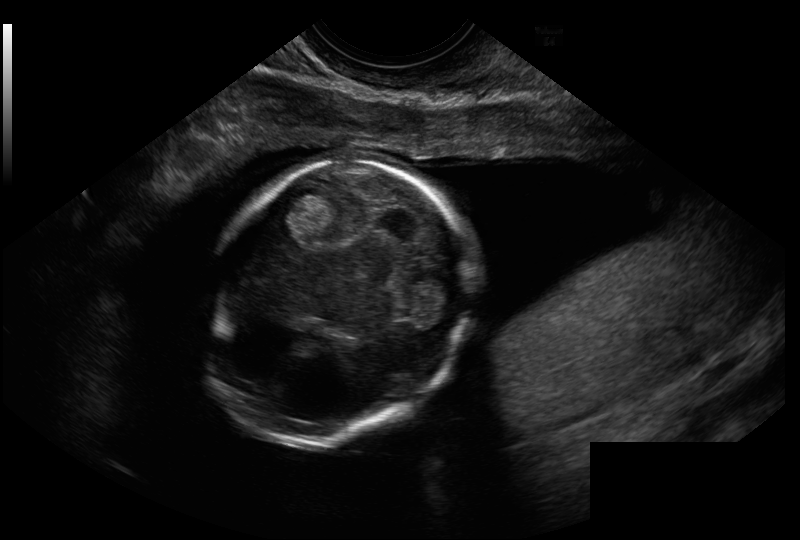
Estimate the fetal head circumference from this 2D ultrasound.

Head circumference: 101.2 mm (image width 91.5 mm).